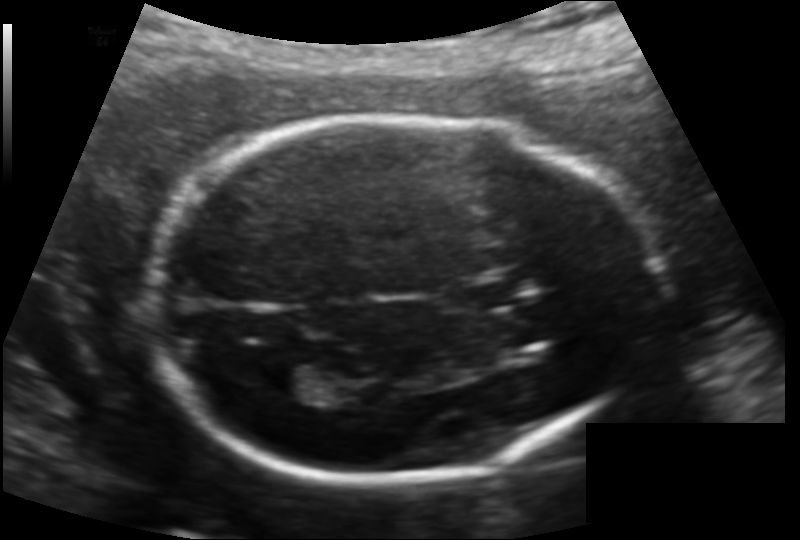
Fetal head ultrasound. Image width: 105.6 mm. Where is the fetal head?

Head bounding box: [142,115,660,477]